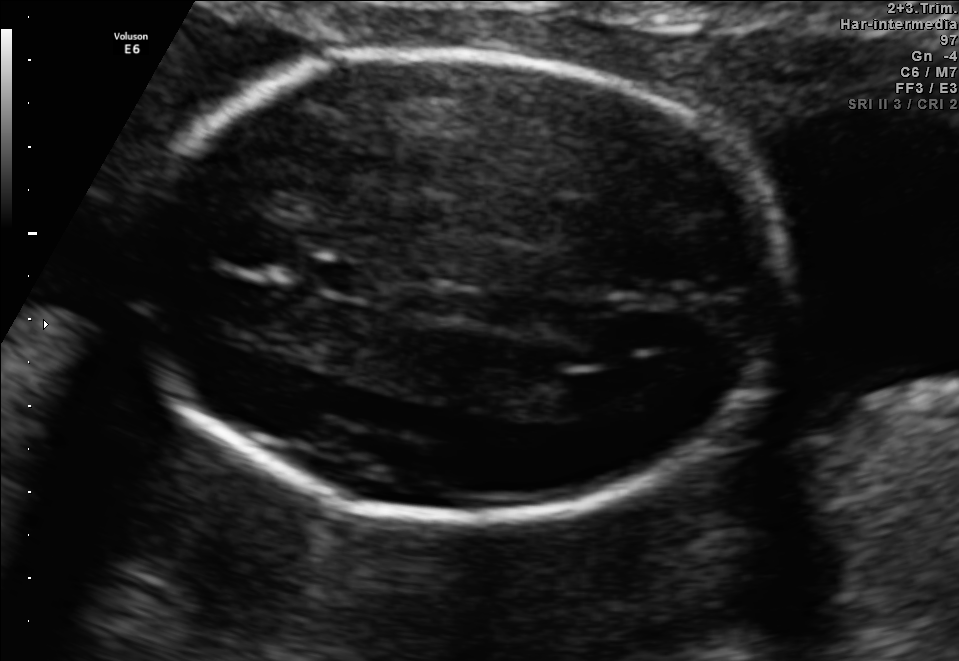
This is a 2D ultrasound frame. Does it show fetal abdomen, fetal brain, fetal femur, fetal thorax, maternal cervix, or other? If it's fetal brain and one of the three standard brain planes (trans-thalamic, trans-cerebellum, trans-ventricular), name which.

Fetal brain (trans-ventricular plane)